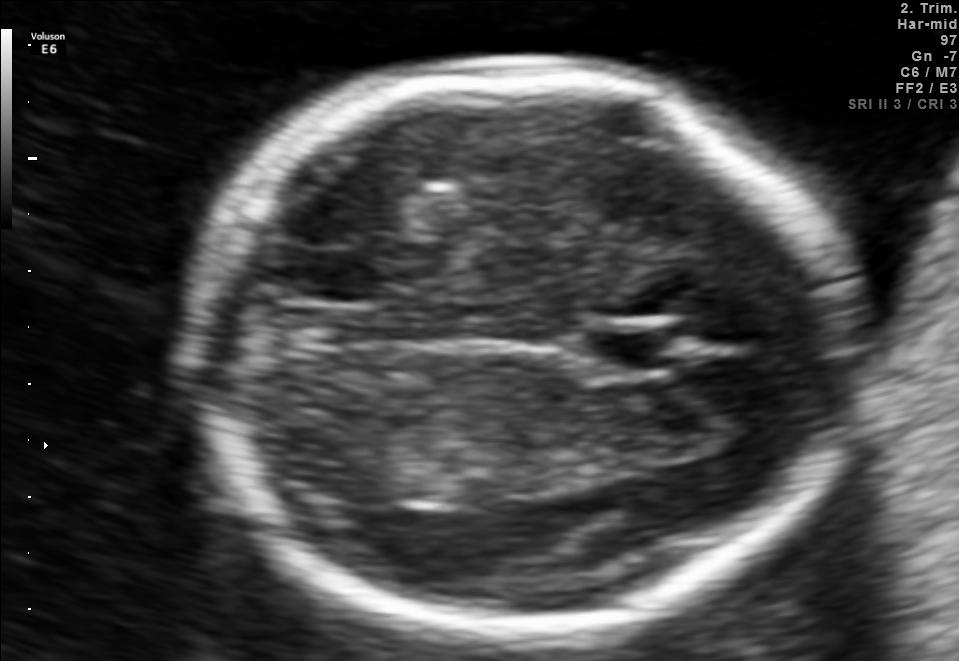
In this fetal brain, trans-thalamic plane, give the bounding box of the fetal head.

[187,66,852,647]